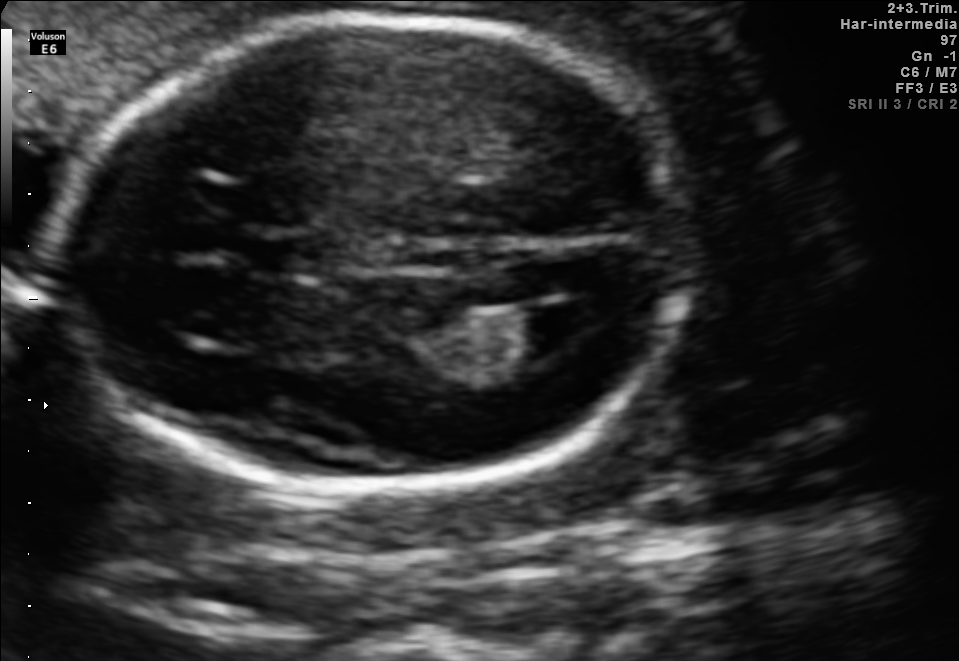
Fetal brain, trans-ventricular plane. Locate the lateral ventricle.

Lateral ventricle: [516,294,607,360]